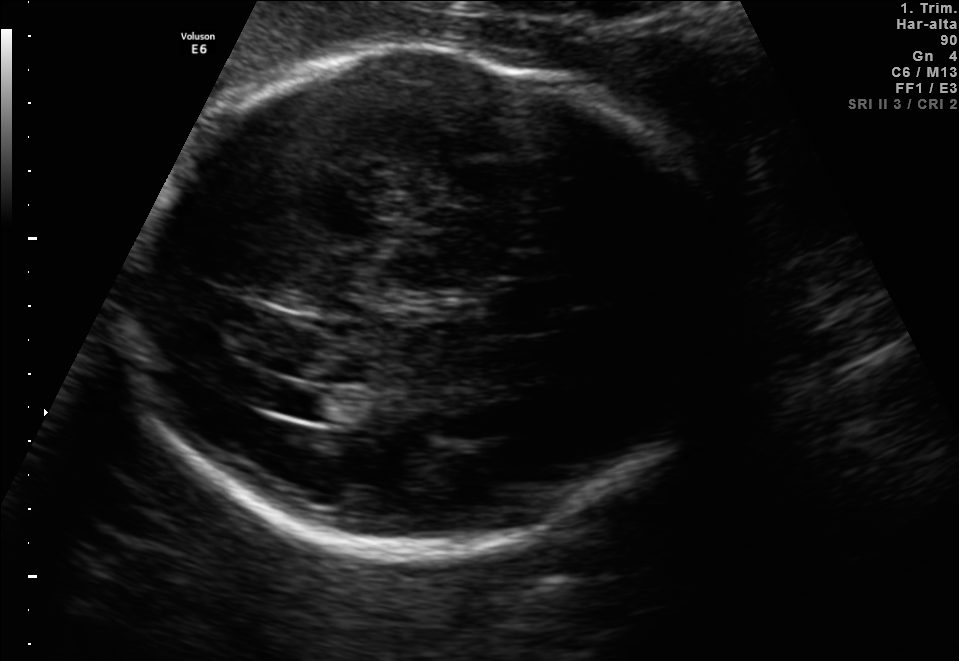
Fetal brain, trans-ventricular plane. Locate the fetal head and, if visible, the cavum septum pellucidum (CSP) and lateral ventricle (LV). Give bounding boxes as [x1,y1,x2,y2].

Head: [135,44,740,565]
Lateral ventricle: [249,372,326,422]